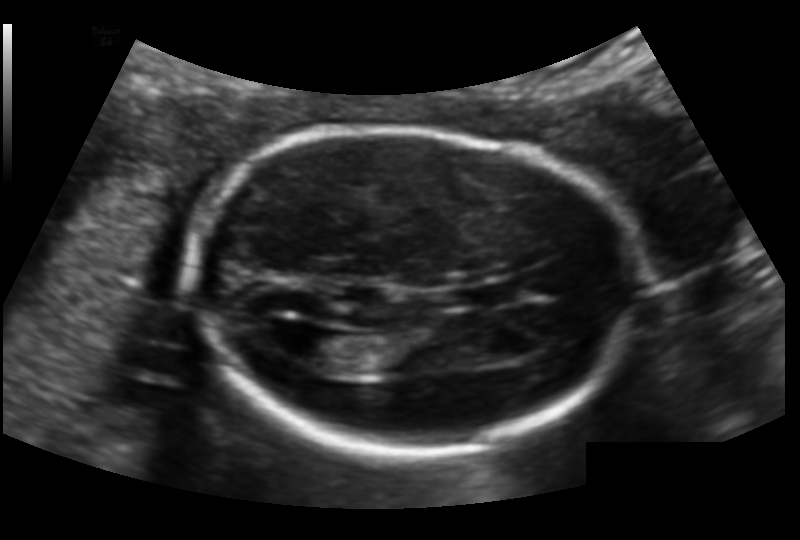
In this fetal head ultrasound, give the bounding box of the fetal head. Image width: 105.5 mm.

[185,127,638,451]